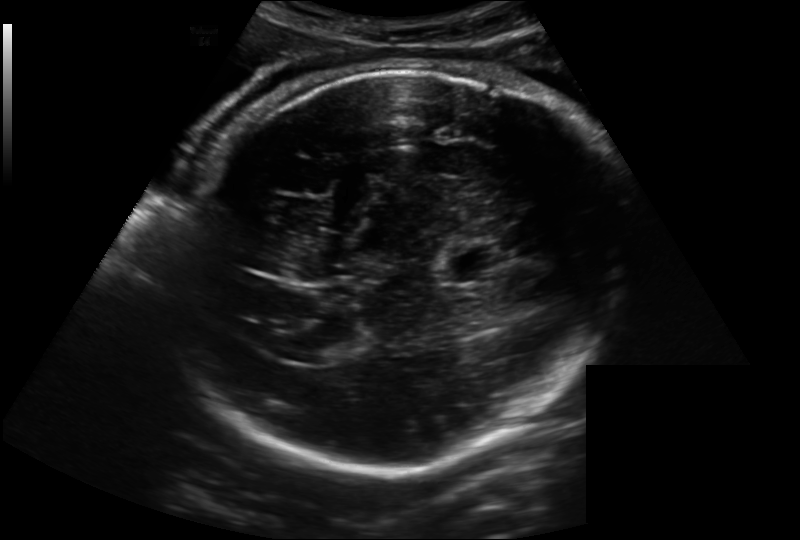
Fetal head ultrasound. Image width: 177.2 mm. Locate the lateral ventricle.

Lateral ventricle: [293,339,336,365]